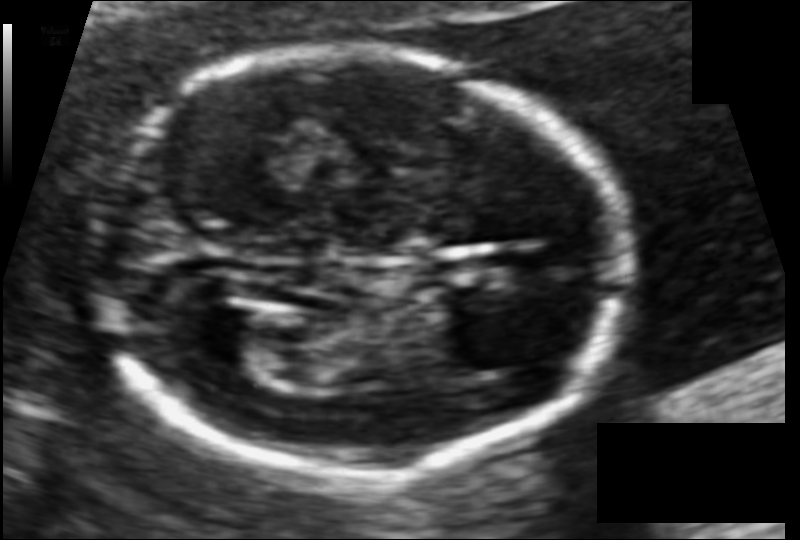
From this fetal ultrasound, estimate the head circumference (image width 69.9 mm).

Head circumference: 135.4 mm.